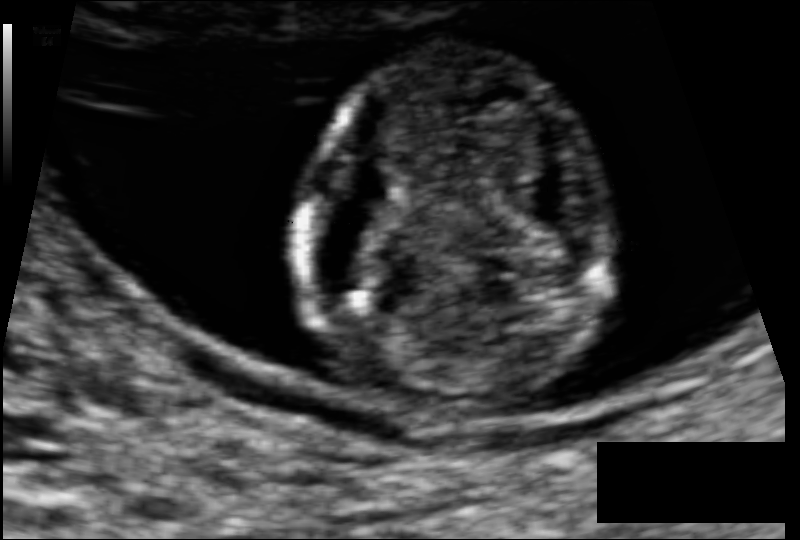
In this fetal head ultrasound, give the bounding box of the fetal head. Image width: 59.5 mm.

[301,50,604,408]